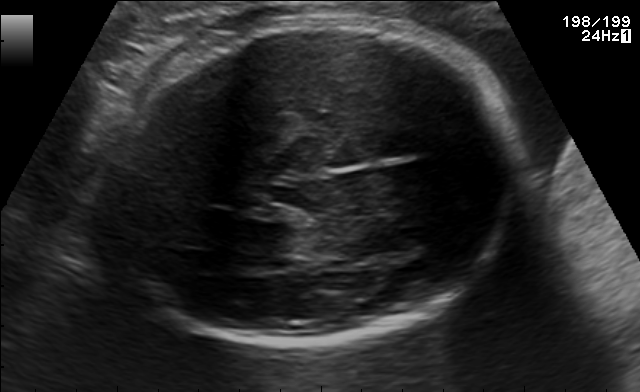
Fetal brain, trans-thalamic plane. Where is the fetal head?

Head bounding box: [106,17,517,346]